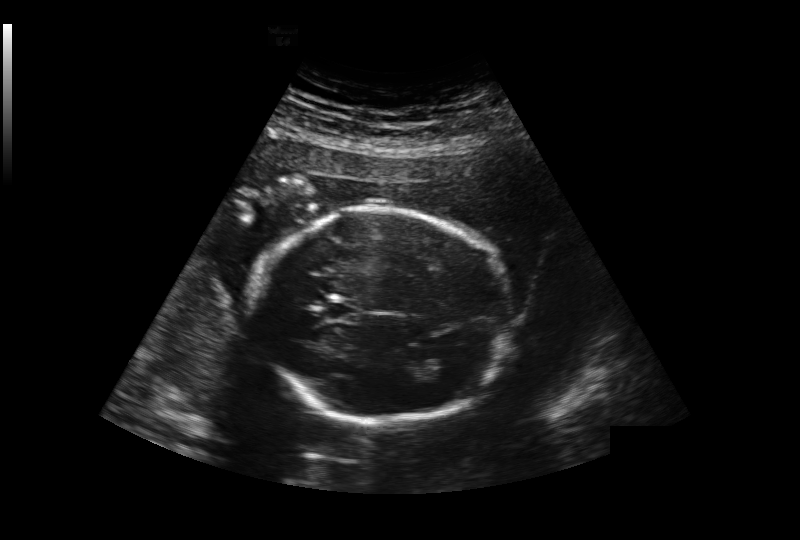
Fetal head ultrasound. Image width: 191.2 mm. Locate the cavum septum pellucidum.

CSP: [327,302,358,321]